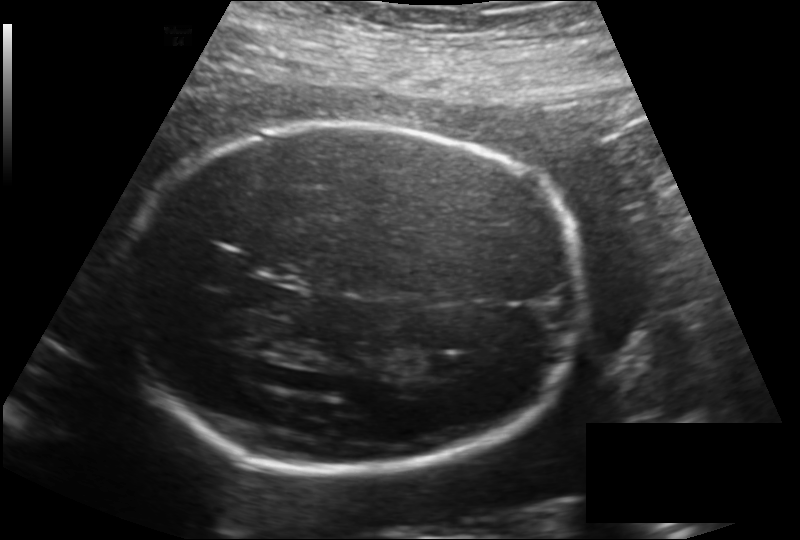
Measure the fetal head circumference shown in this ultrasound image. Image width: 149.9 mm.

Head circumference: 245.4 mm.